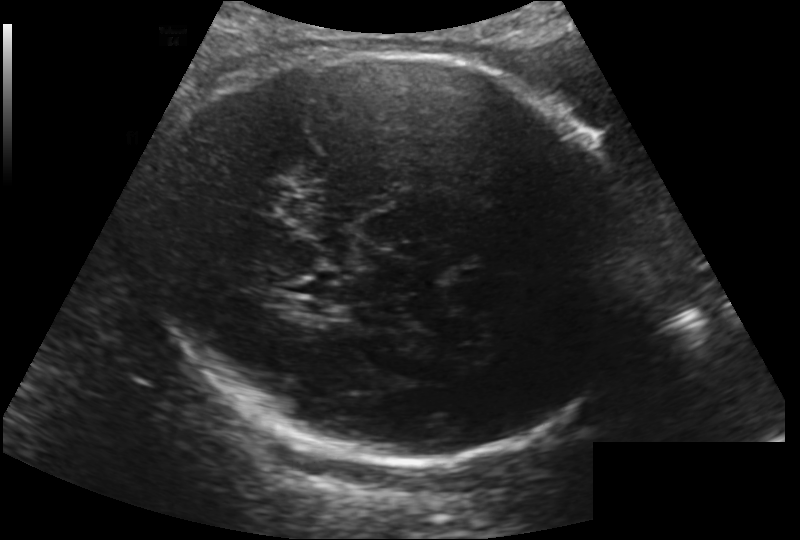
What is the fetal head circumference? Image width is 160.1 mm.

284.9 mm